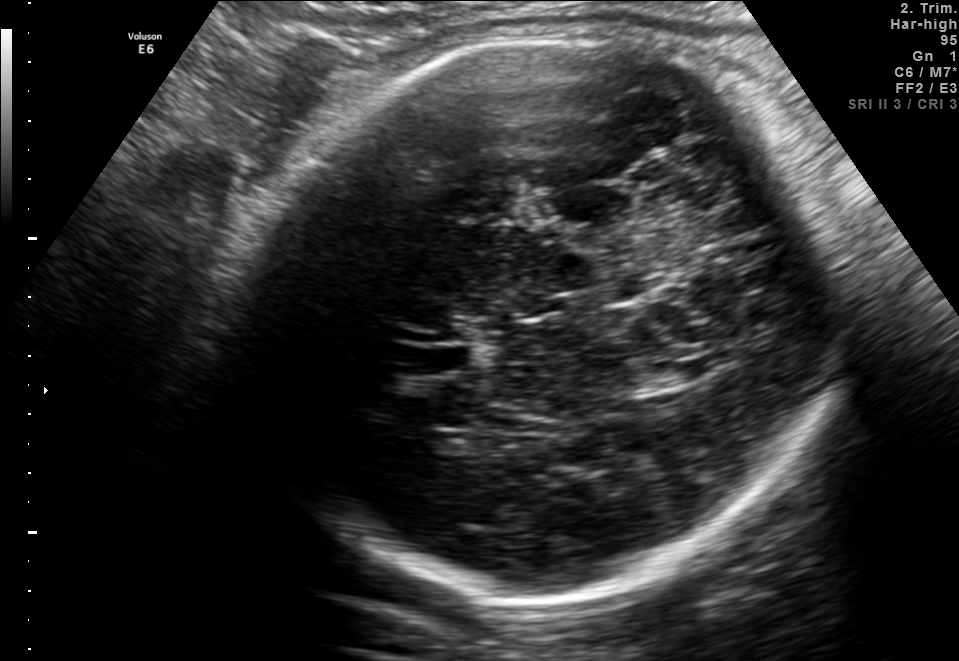
In this fetal brain, trans-thalamic plane, give the bounding box of the fetal head.

[231,37,842,602]